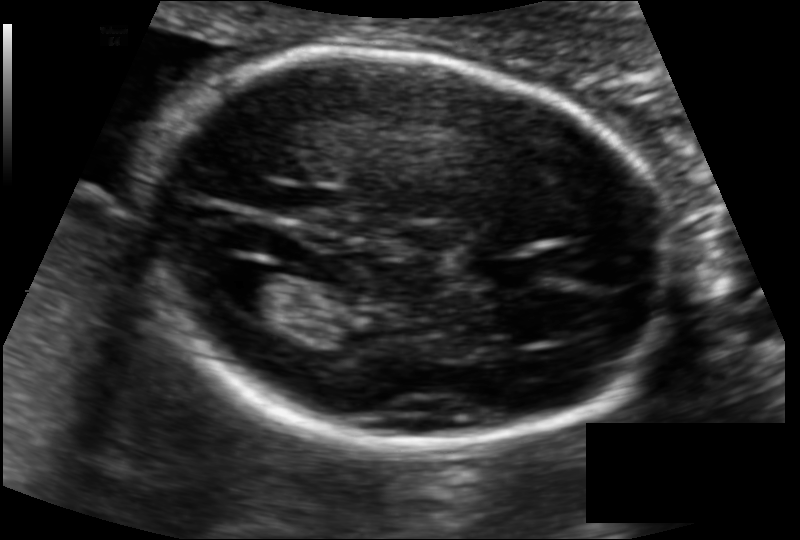
What is the fetal head circumference? Image width is 88.0 mm.

165.7 mm